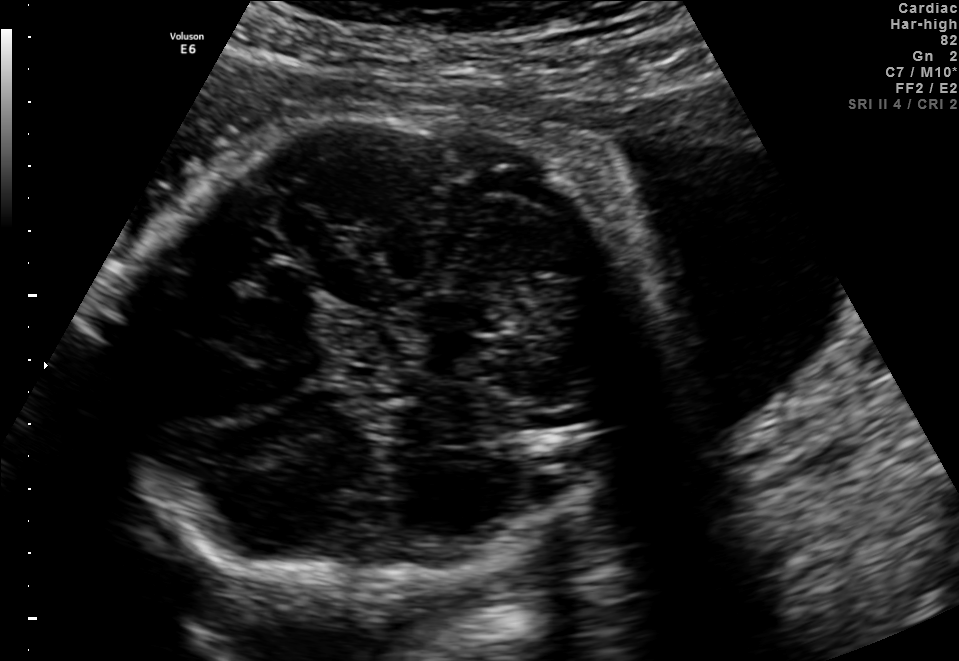
Fetal brain, trans-thalamic plane. Locate the fetal head.

Head: [116,99,637,608]